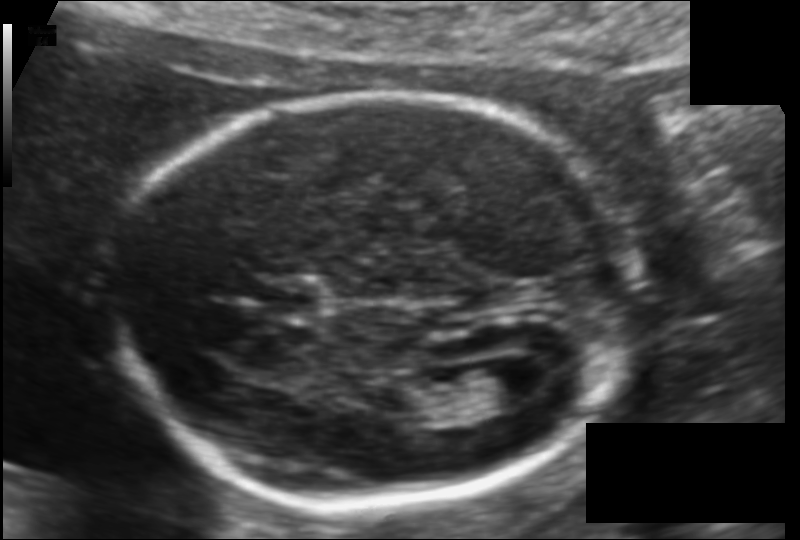
Fetal head ultrasound. Image width: 92.0 mm. Where is the fetal head?

Head bounding box: [118,95,636,504]